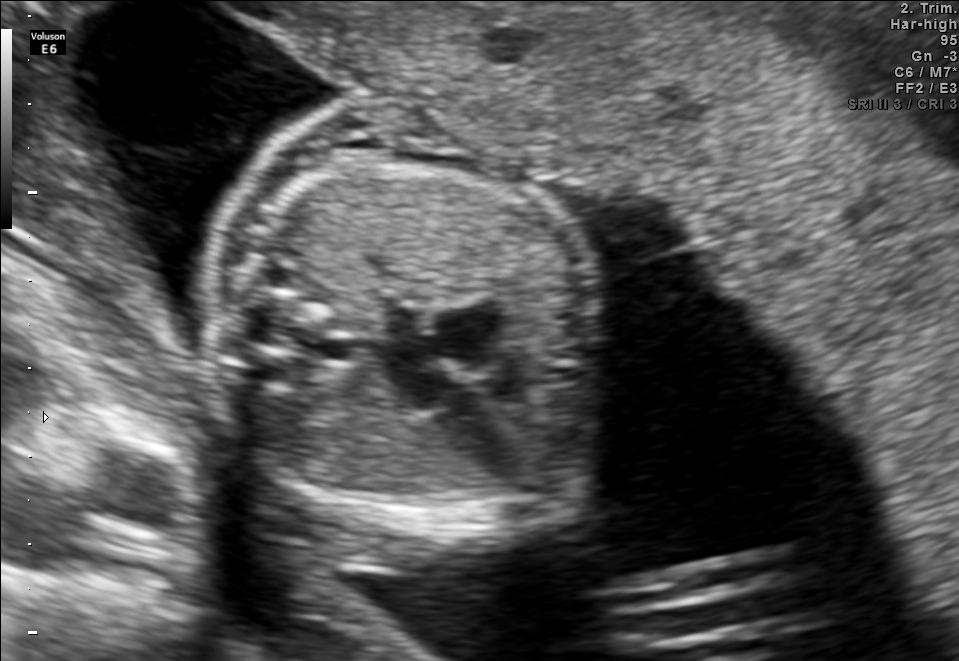
Classify this ultrasound image as one of these — fetal abdomen, fetal brain, fetal femur, fetal thorax, maternal cervix, or other. If it's fetal brain and one of the three standard brain planes (trans-thalamic, trans-cerebellum, trans-ventricular), name which.

Fetal thorax